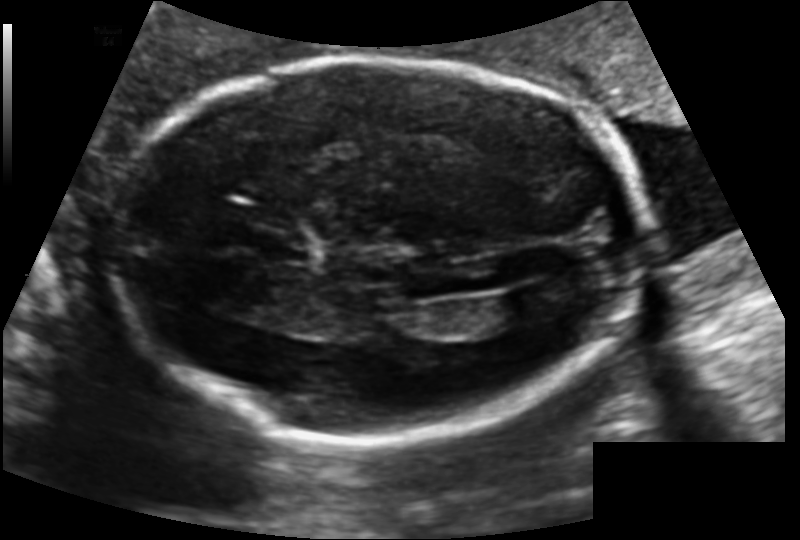
In this fetal head ultrasound, give bounding boxes for the head outline, cavum septum pellucidum (CSP), and lateral ventricle (LV), where visible. Image width: 105.0 mm.

Head: [112,56,650,440]
CSP: [248,226,311,266]
Lateral ventricle: [494,279,565,328]